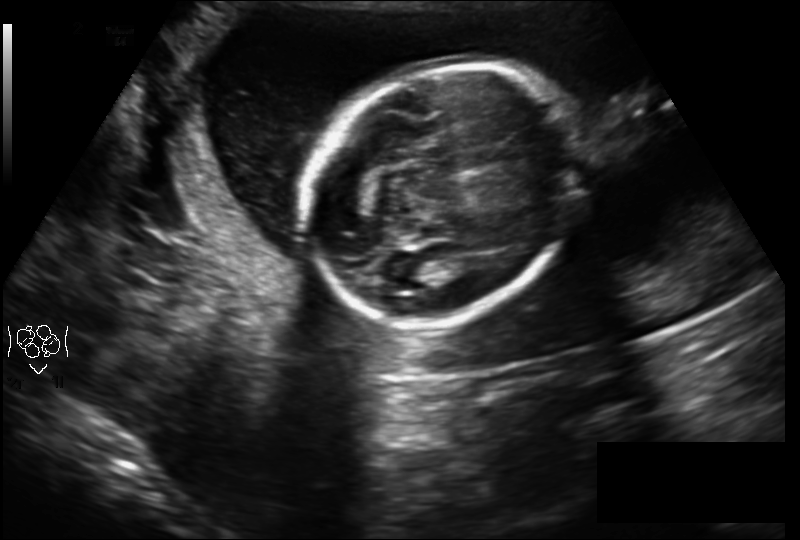
Measure the fetal head circumference shown in this ultrasound image. Image width: 167.6 mm.

Head circumference: 180.4 mm.